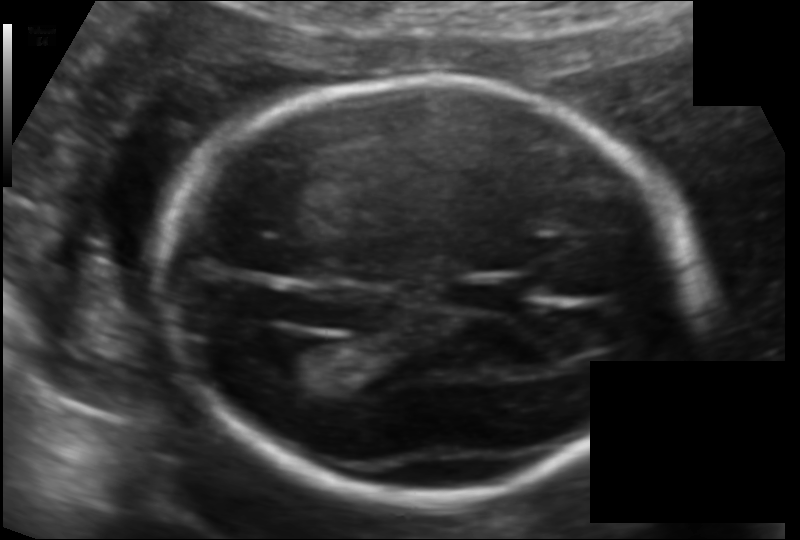
In this fetal head ultrasound, give the bounding box of the fetal head. Image width: 94.6 mm.

[162,78,697,498]